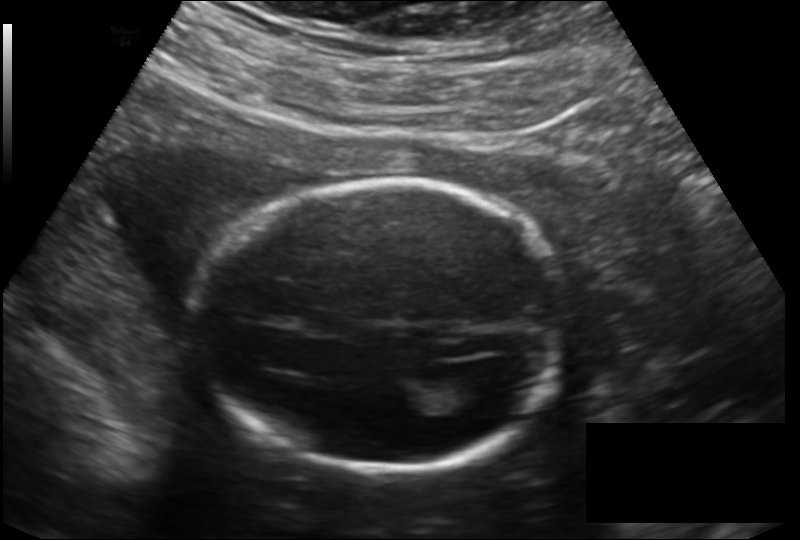
Measure the fetal head circumference shown in this ultrasound image. Image width: 133.1 mm.

Head circumference: 179.0 mm.